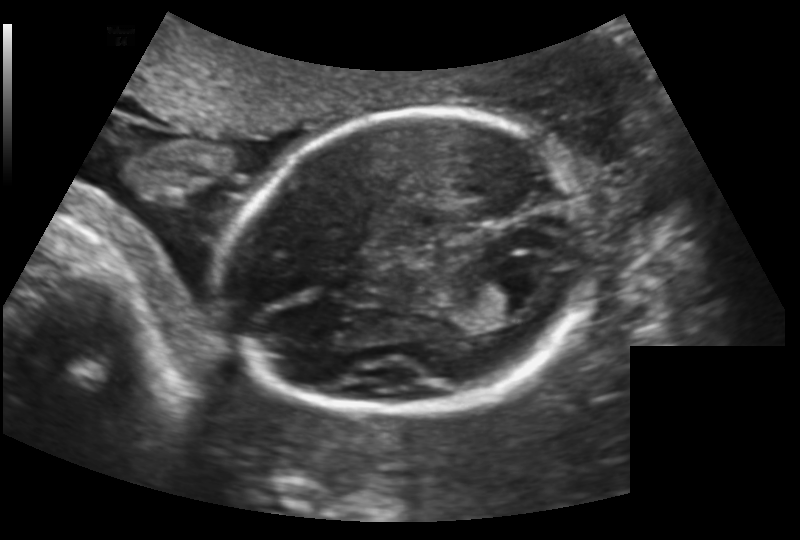
Estimate the fetal head circumference from this 2D ultrasound. Image width: 127.5 mm.

Head circumference: 172.7 mm.